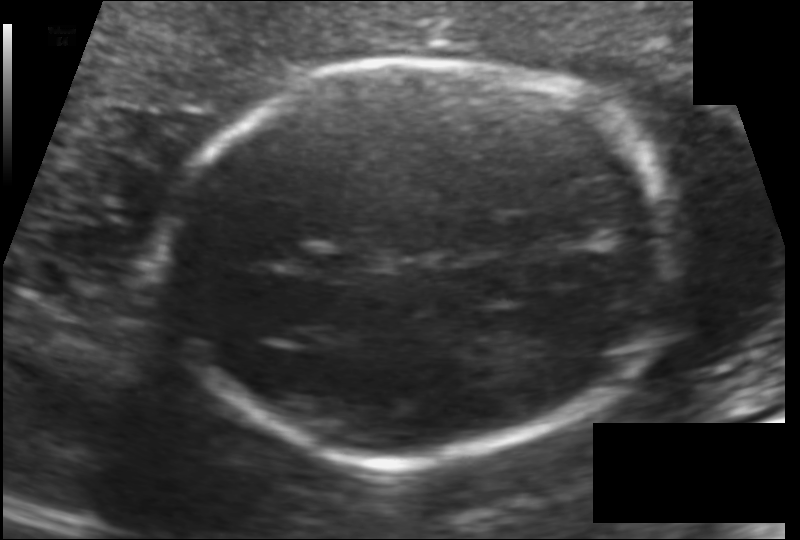
Fetal head ultrasound. Image width: 95.9 mm. Locate the fetal head.

Head: [170,61,672,461]